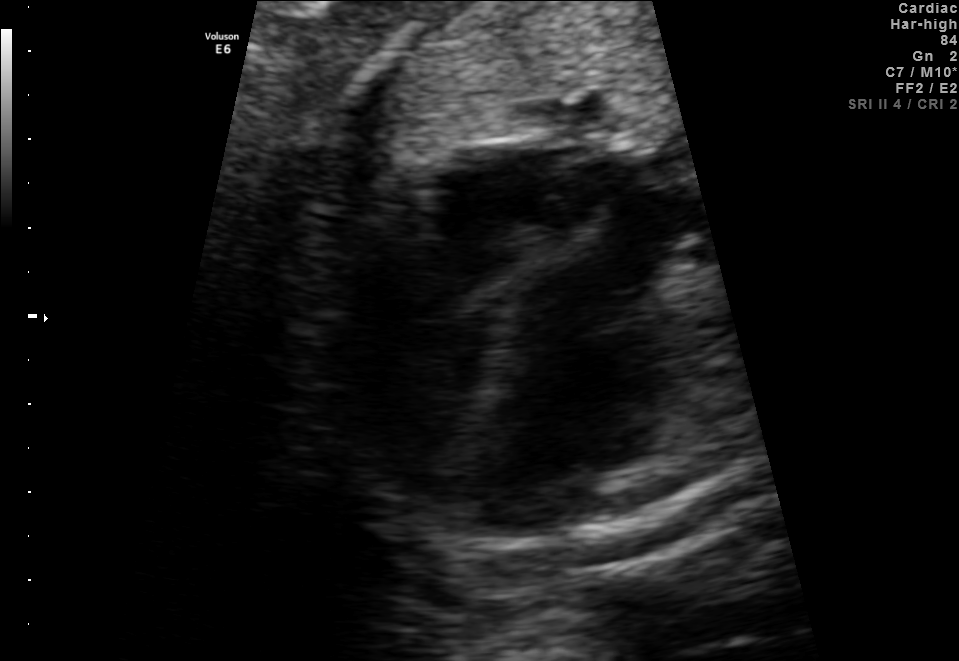
Identify the standard plane in this ultrasound image: fetal abdomen, fetal brain, fetal femur, fetal thorax, maternal cervix, or other. If it's fetal brain and one of the three standard brain planes (trans-thalamic, trans-cerebellum, trans-ventricular), name which.

Fetal thorax